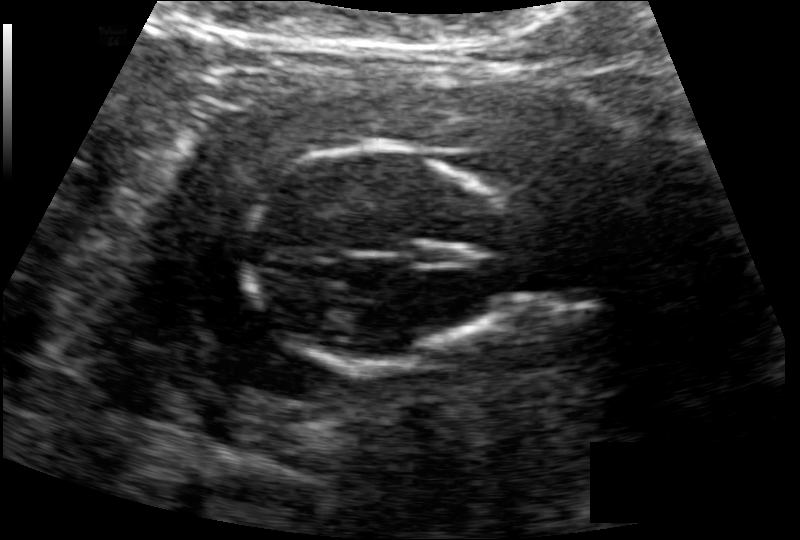
Estimate the fetal head circumference from this 2D ultrasound. Image width: 100.6 mm.

Head circumference: 100.5 mm.